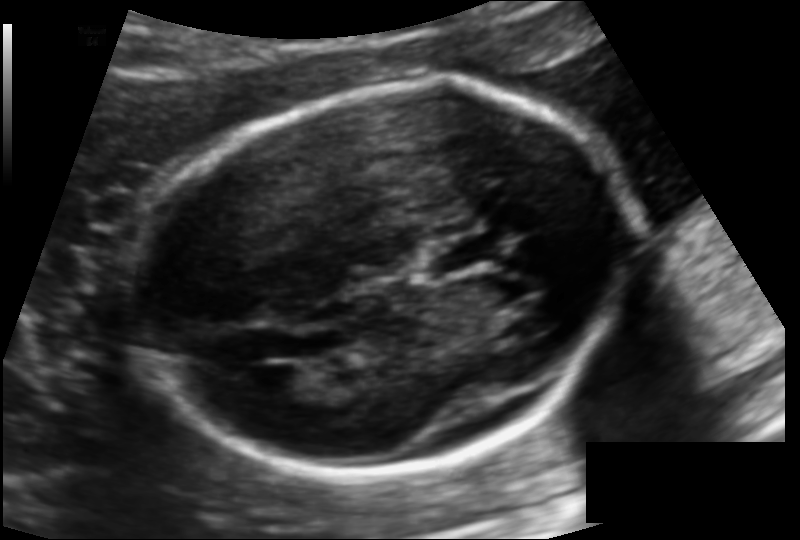
Fetal head ultrasound. Image width: 99.2 mm. Locate the lateral ventricle.

Lateral ventricle: [252,365,309,400]